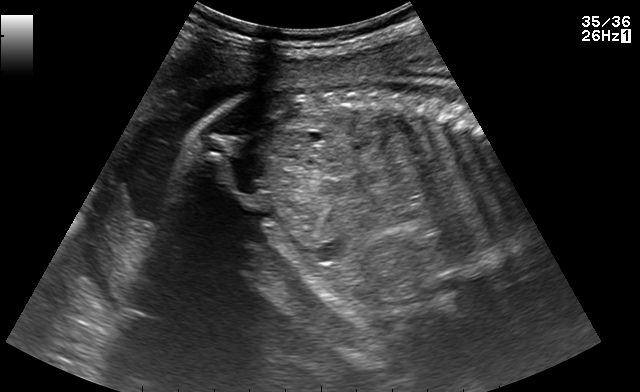
Classify this ultrasound image as one of these — fetal abdomen, fetal brain, fetal femur, fetal thorax, maternal cervix, or other. If it's fetal brain and one of the three standard brain planes (trans-thalamic, trans-cerebellum, trans-ventricular), name which.

Other